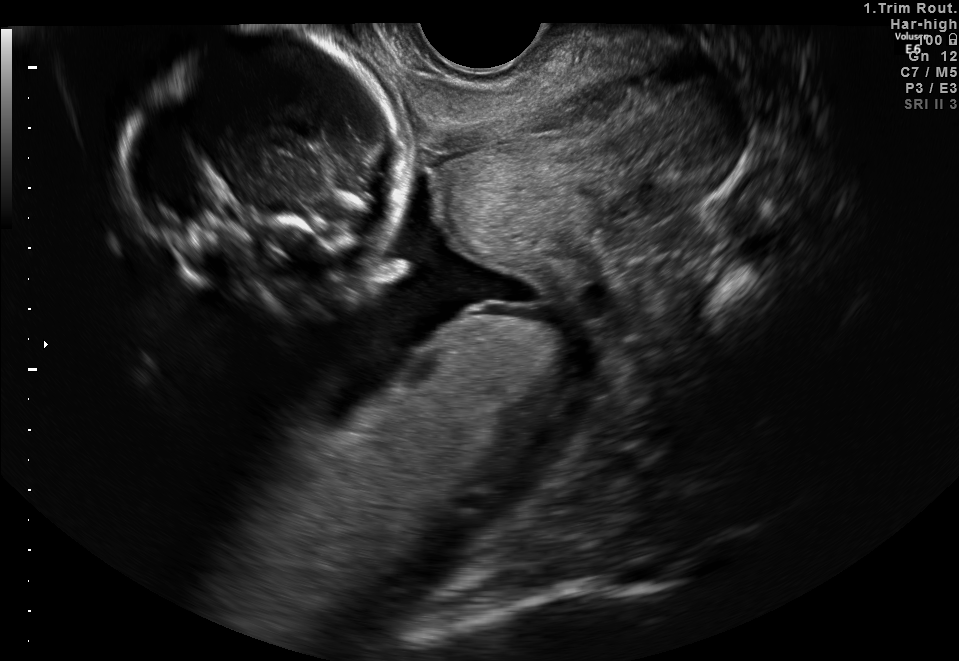
Which standard ultrasound plane is shown: fetal abdomen, fetal brain, fetal femur, fetal thorax, maternal cervix, or other? If it's fetal brain and one of the three standard brain planes (trans-thalamic, trans-cerebellum, trans-ventricular), name which.

Maternal cervix